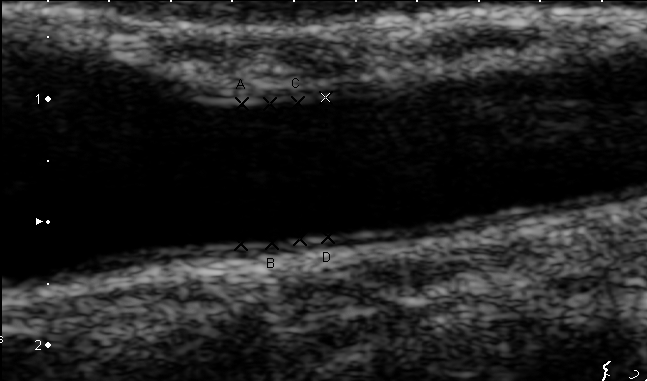
Classify this ultrasound image as one of these — fetal abdomen, fetal brain, fetal femur, fetal thorax, maternal cervix, or other. If it's fetal brain and one of the three standard brain planes (trans-thalamic, trans-cerebellum, trans-ventricular), name which.

Other